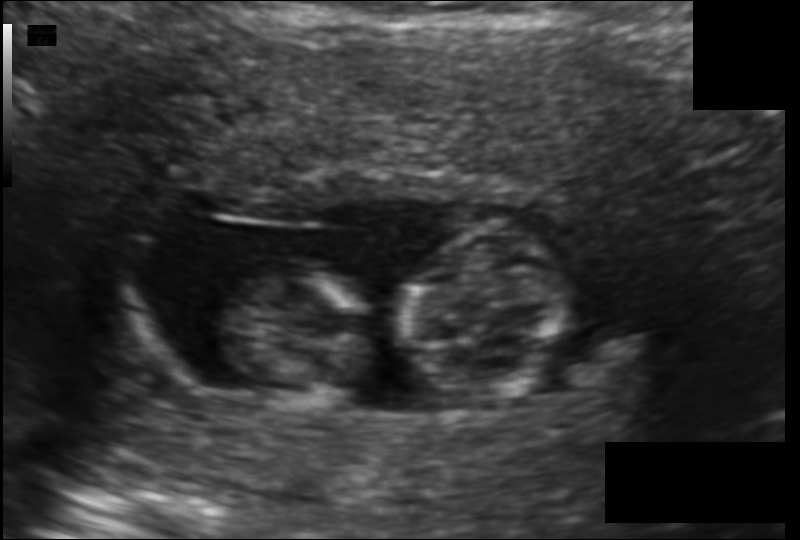
From this fetal ultrasound, estimate the head circumference (image width 95.3 mm).

Head circumference: 67.9 mm.